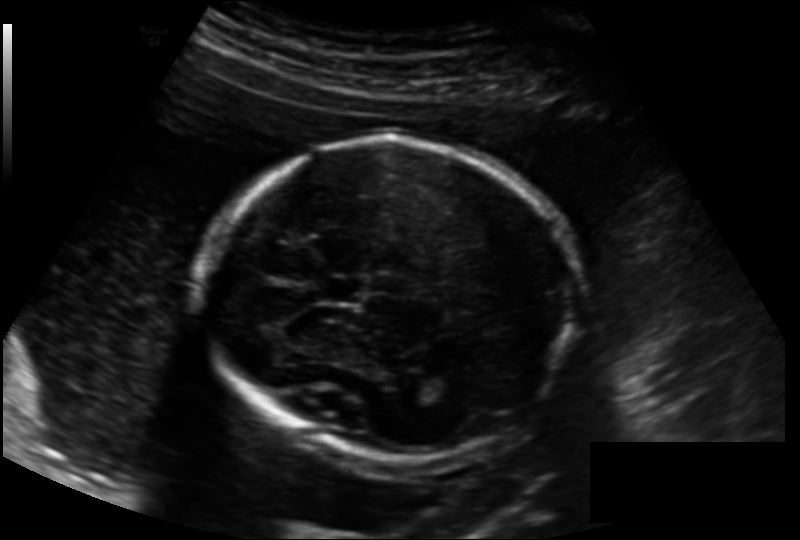
Estimate the fetal head circumference from this 2D ultrasound.

Head circumference: 177.8 mm (image width 126.5 mm).